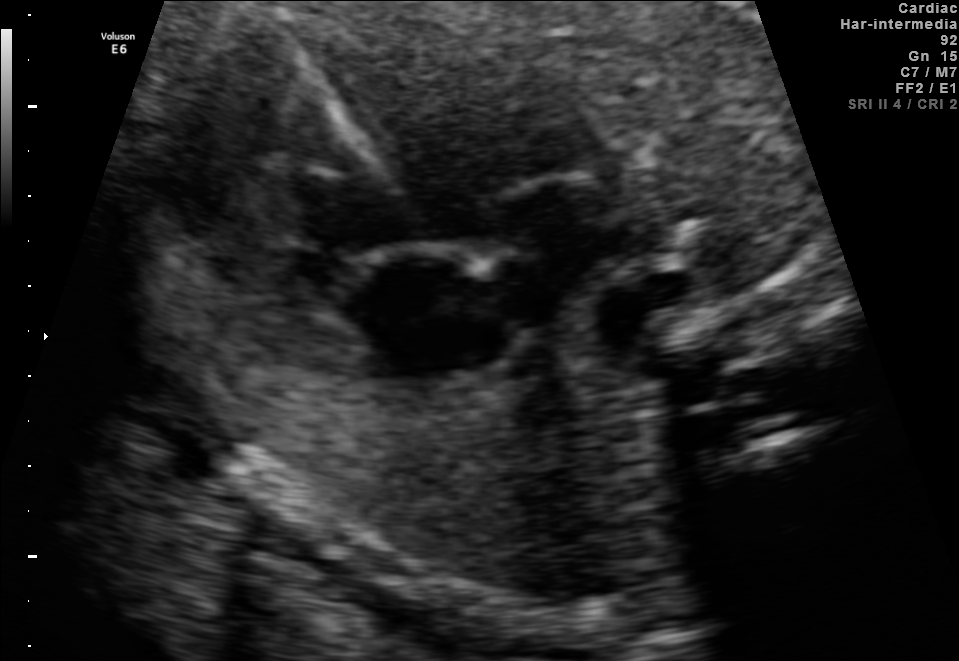
Which standard ultrasound plane is shown: fetal abdomen, fetal brain, fetal femur, fetal thorax, maternal cervix, or other? If it's fetal brain and one of the three standard brain planes (trans-thalamic, trans-cerebellum, trans-ventricular), name which.

Fetal thorax